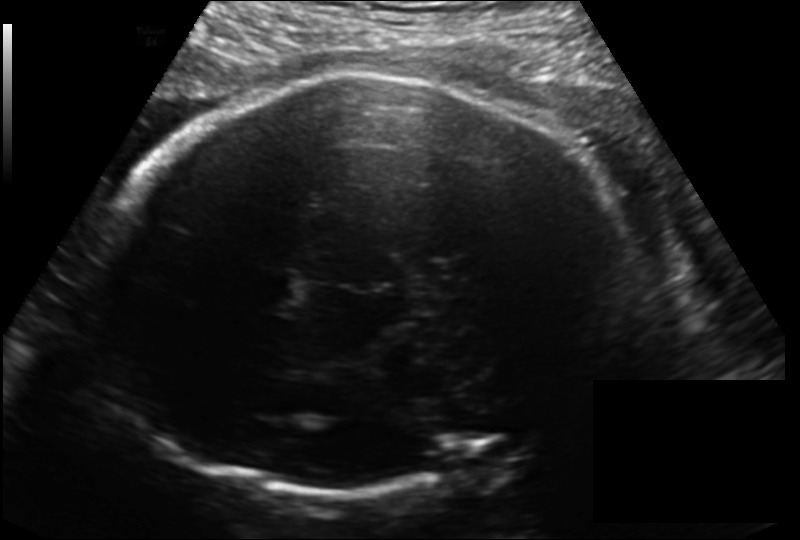
In this fetal head ultrasound, give bounding boxes for the head outline, cavum septum pellucidum (CSP), and lateral ventricle (LV), where visible. Image width: 158.6 mm.

Head: [88,69,624,493]